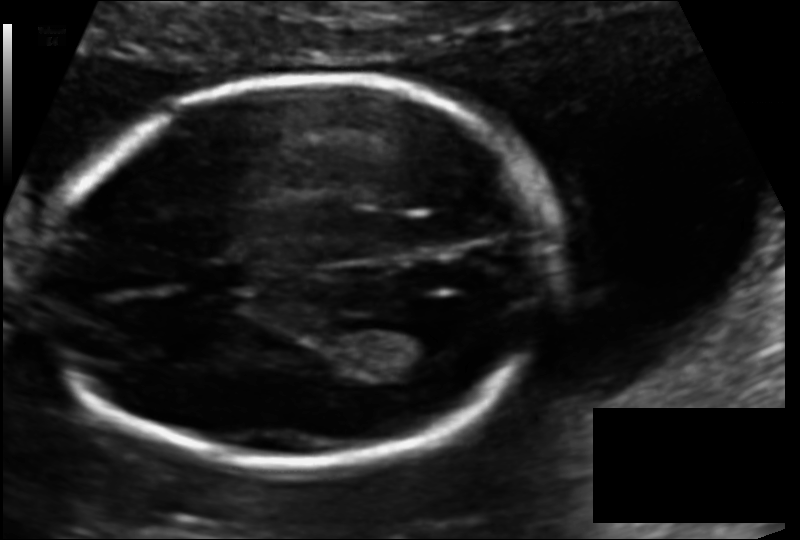
Fetal head ultrasound. Image width: 90.5 mm. Locate the fetal head and, if visible, the cavum septum pellucidum (CSP) and lateral ventricle (LV). Give bounding boxes as [x1,y1,x2,y2].

Head: [53,79,549,466]
CSP: [180,258,252,300]
Lateral ventricle: [355,310,450,374]